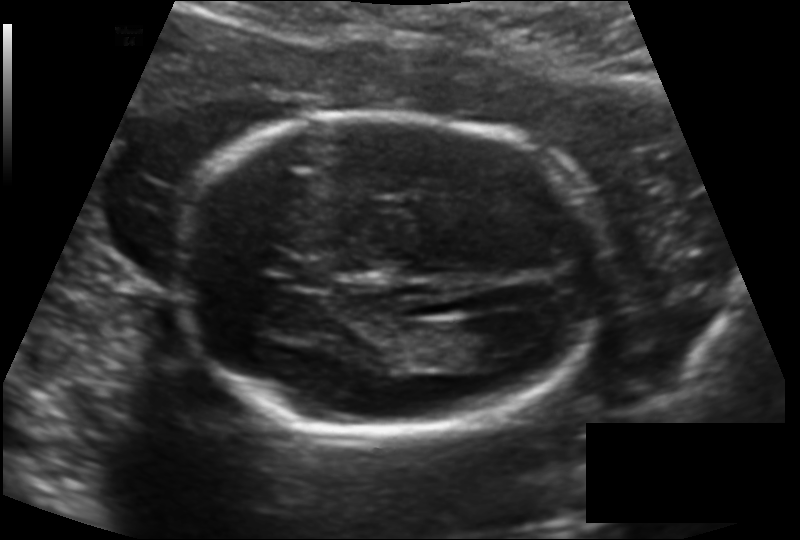
In this fetal head ultrasound, give the bounding box of the lateral ventricle. Image width: 110.7 mm.

[439,318,519,370]